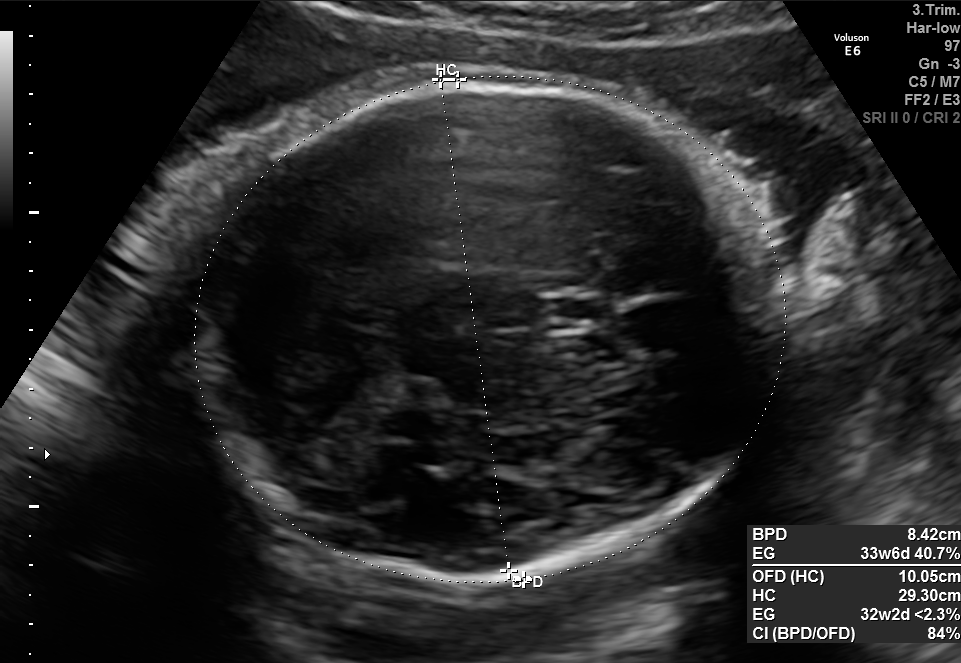
Fetal brain, trans-thalamic plane. Locate the fetal head.

Head: [193,73,786,582]